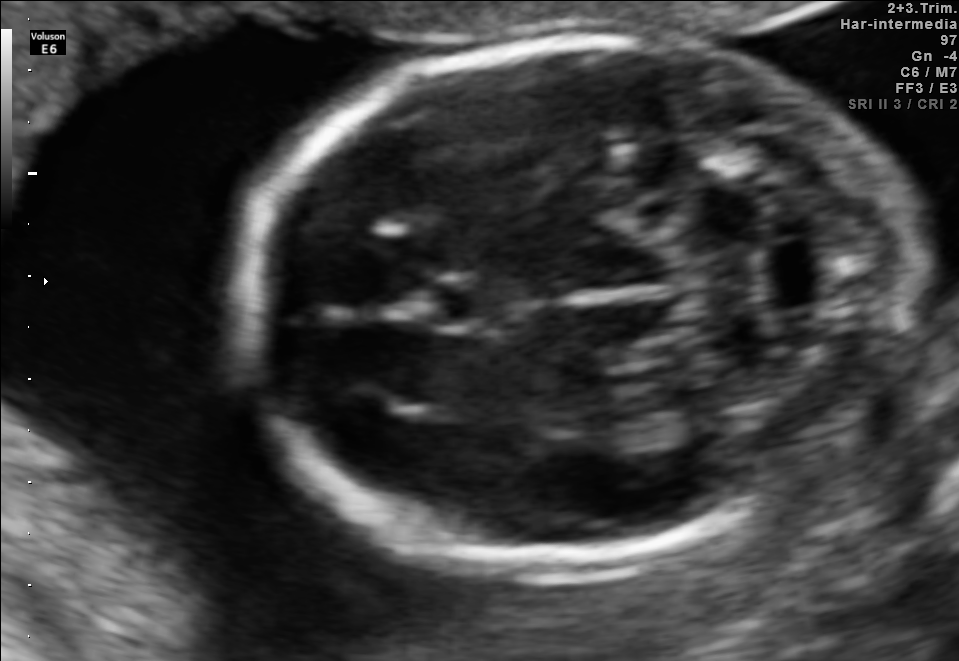
Fetal brain, trans-cerebellum plane. Locate the cavum septum pellucidum.

CSP: [425,273,520,332]